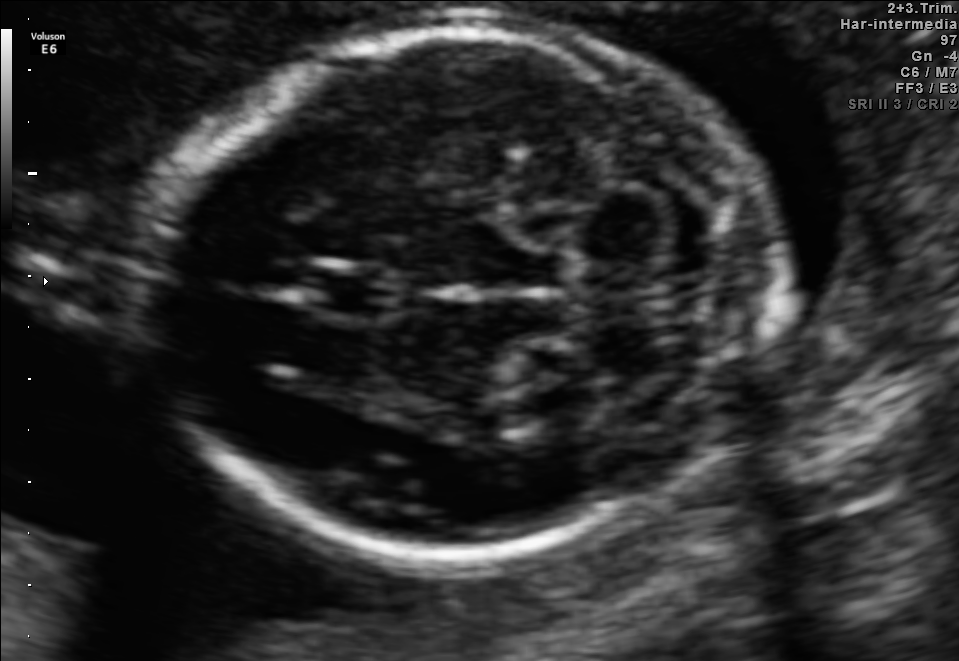
In this fetal brain, trans-cerebellum plane, give bounding boxes for the head outline, cavum septum pellucidum (CSP), and lateral ventricle (LV), where visible.

Head: [145,28,782,551]
CSP: [300,261,398,326]